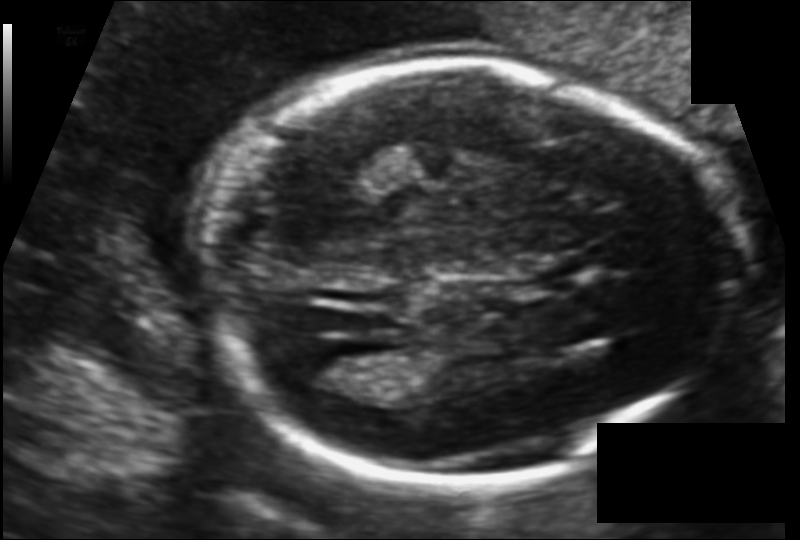
In this fetal head ultrasound, give the bounding box of the lateral ventricle. Image width: 93.1 mm.

[289,342,376,396]